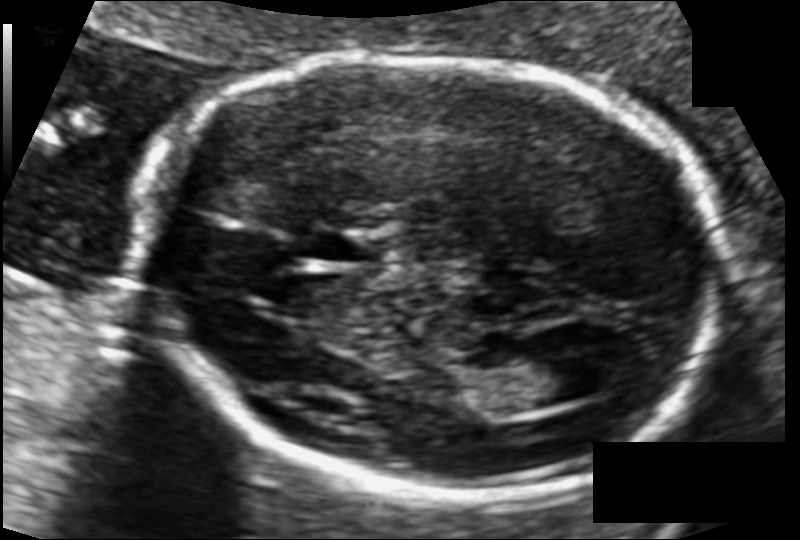
Fetal head ultrasound. Image width: 81.0 mm. Where is the lateral ventricle?

Lateral ventricle bounding box: [491,339,593,417]